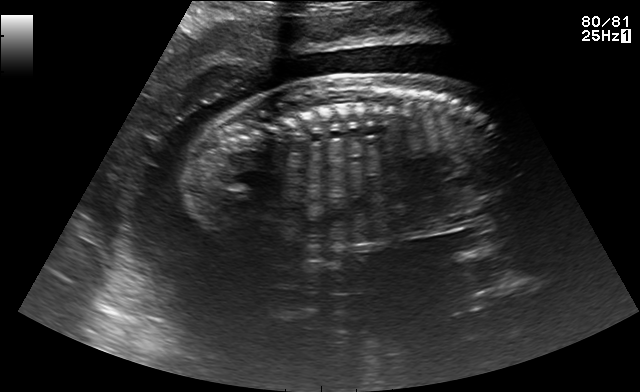
This is a 2D ultrasound frame. Does it show fetal abdomen, fetal brain, fetal femur, fetal thorax, maternal cervix, or other? If it's fetal brain and one of the three standard brain planes (trans-thalamic, trans-cerebellum, trans-ventricular), name which.

Other